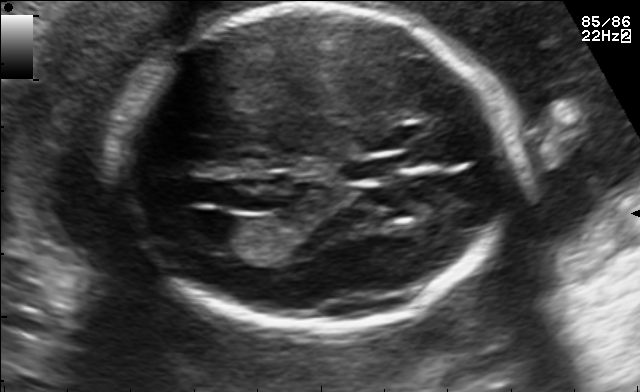
In this fetal brain, trans-ventricular plane, give the bounding box of the lateral ventricle.

[169,206,251,256]